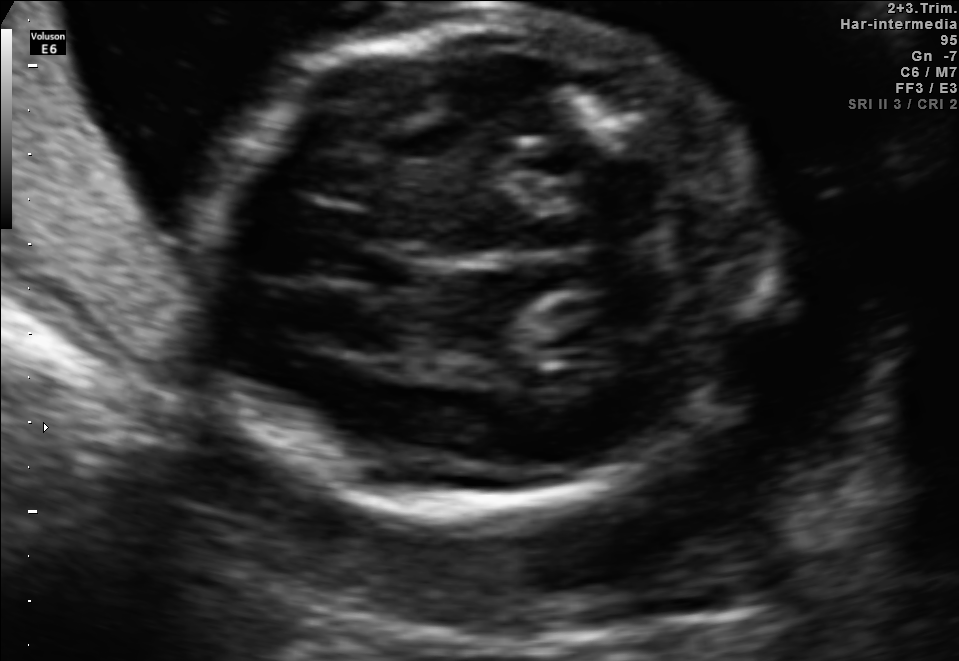
In this fetal brain, trans-cerebellum plane, give the bounding box of the fetal head.

[198,5,763,508]